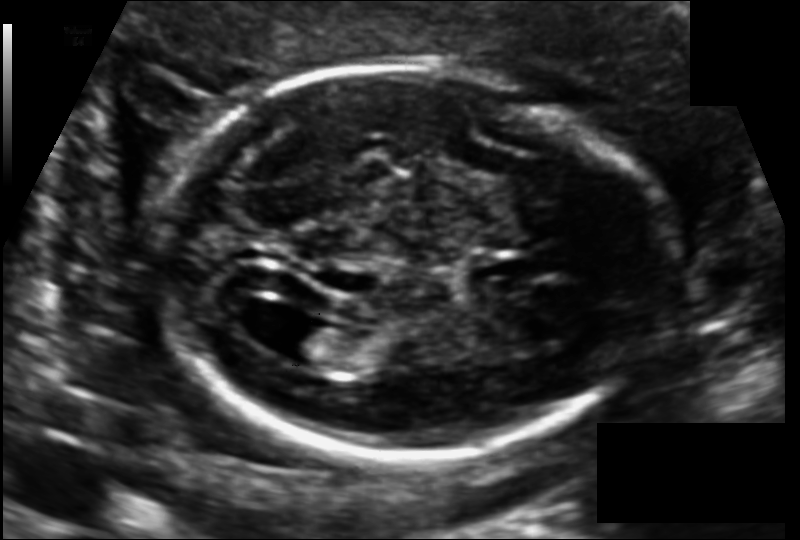
Measure the fetal head circumference shown in this ultrasound image. Image width: 94.6 mm.

Head circumference: 171.2 mm.